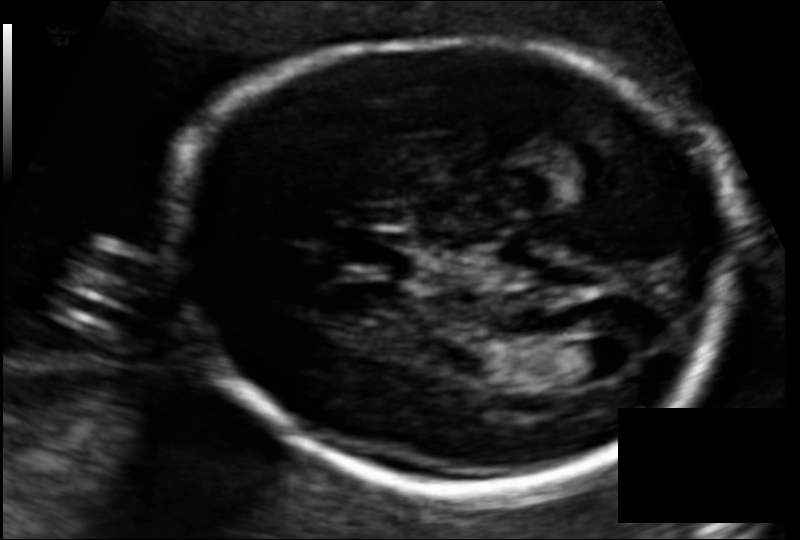
In this fetal head ultrasound, give the bounding box of the lateral ventricle. Image width: 86.4 mm.

[551,337,623,388]